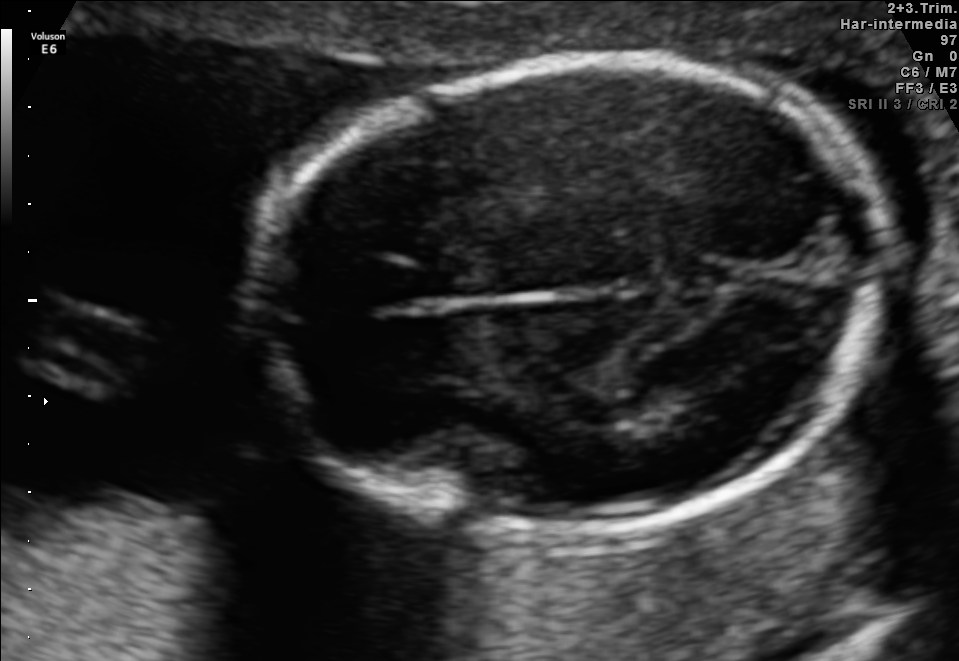
Fetal brain, trans-thalamic plane. Locate the fetal head.

Head: [256,57,893,536]